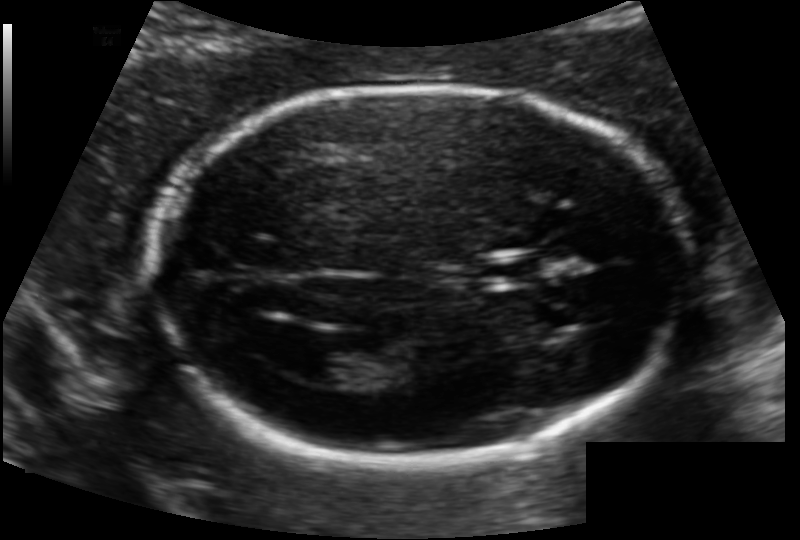
What is the fetal head circumference? Image width is 94.1 mm.

173.7 mm